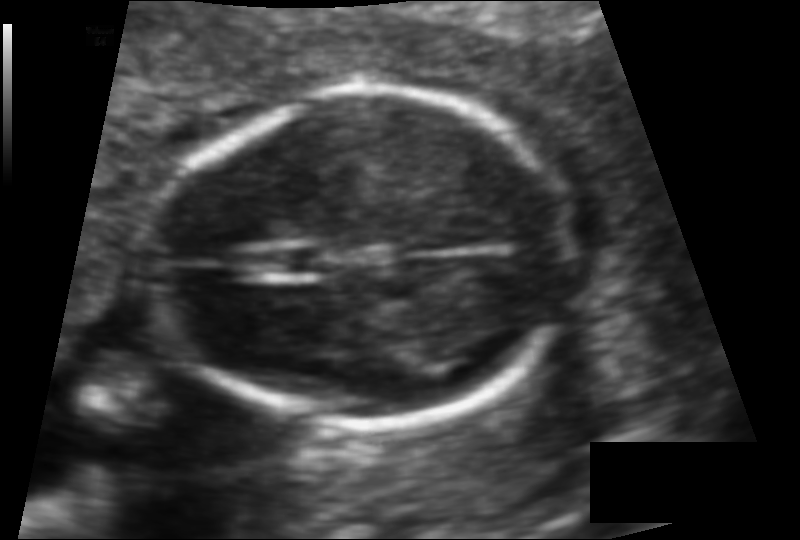
In this fetal head ultrasound, give the bounding box of the fetal head. Image width: 75.5 mm.

[163,91,562,426]